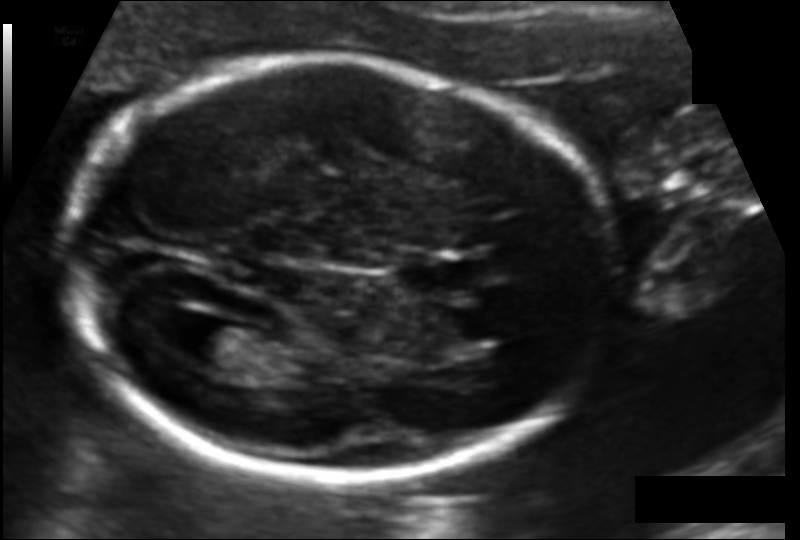
Fetal head ultrasound. Image width: 91.0 mm. Where is the lateral ventricle?

Lateral ventricle bounding box: [176,315,253,371]